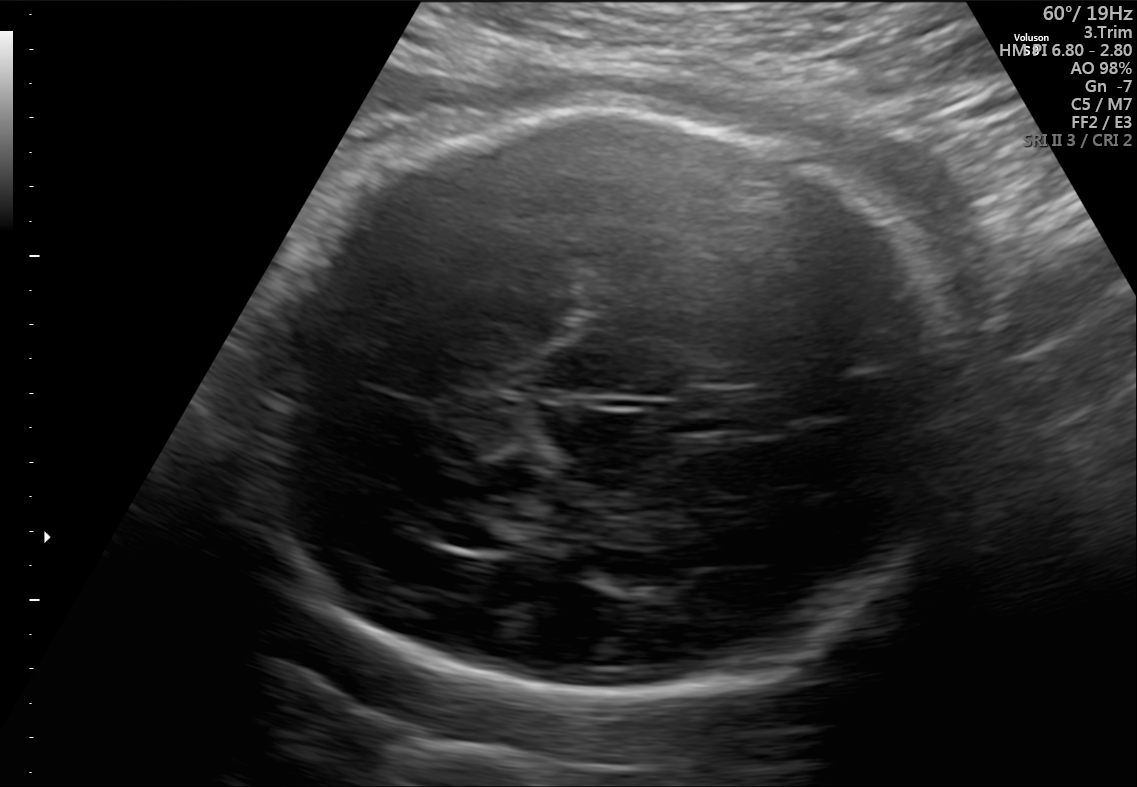
Fetal brain, trans-thalamic plane. Locate the fetal head.

Head: [242,110,969,699]